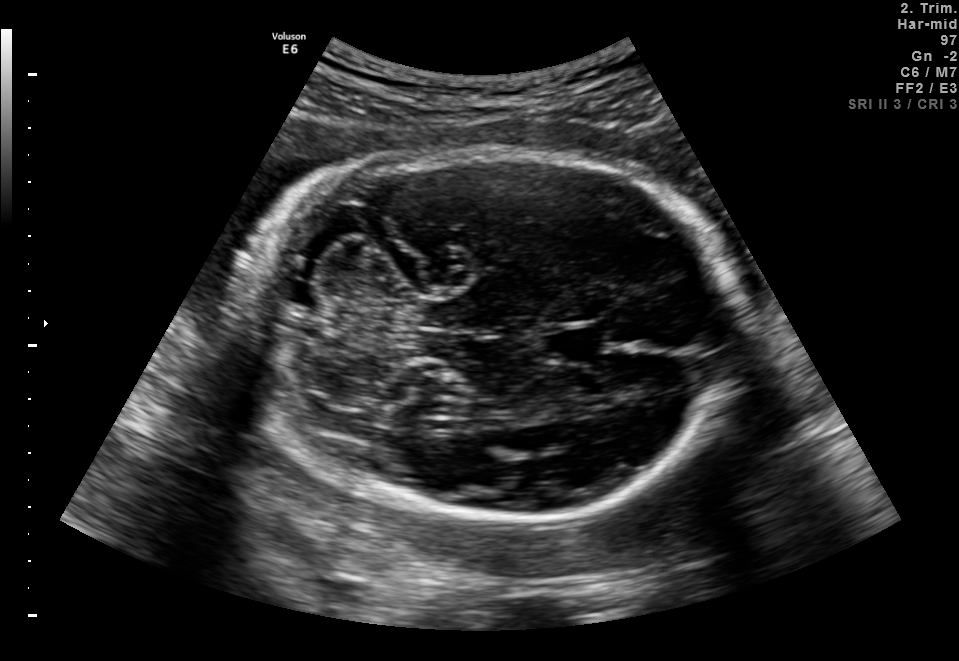
Fetal brain, trans-cerebellum plane. Where is the cavum septum pellucidum?

CSP bounding box: [542,322,610,367]